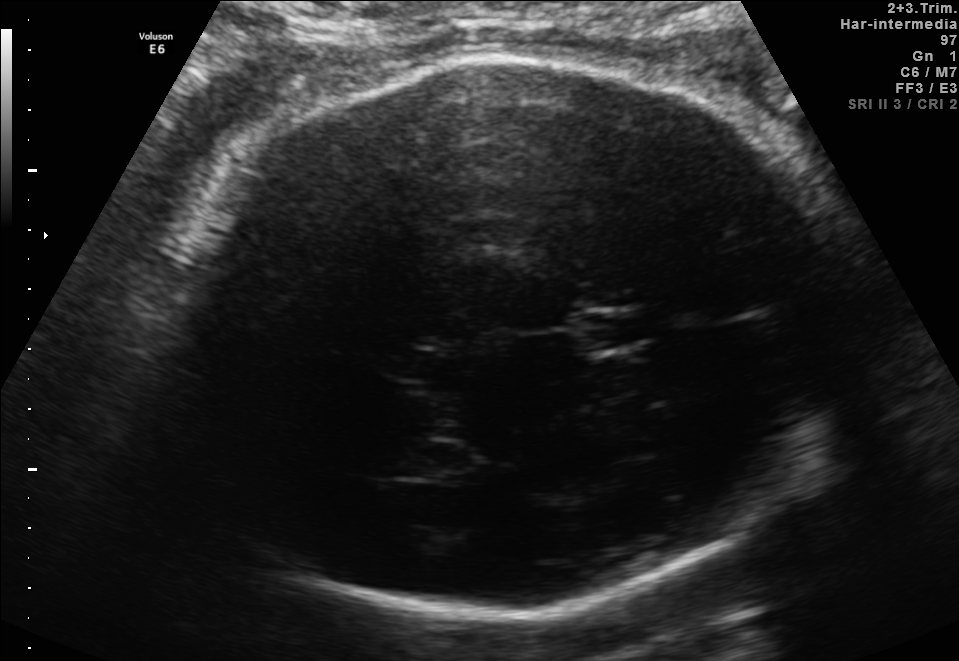
Fetal brain, trans-thalamic plane. Where is the cavum septum pellucidum?

CSP bounding box: [579,307,663,352]